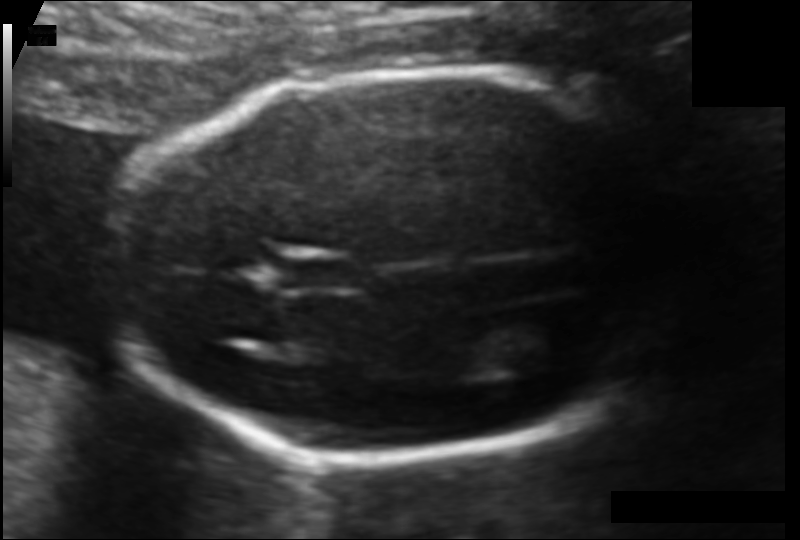
Fetal head ultrasound. Image width: 82.3 mm. Locate the fetal head and, if visible, the cavum septum pellucidum (CSP) and lateral ventricle (LV). Give bounding boxes as [x1,y1,x2,y2].

Head: [114,71,669,464]
CSP: [279,259,352,288]
Lateral ventricle: [490,312,584,376]